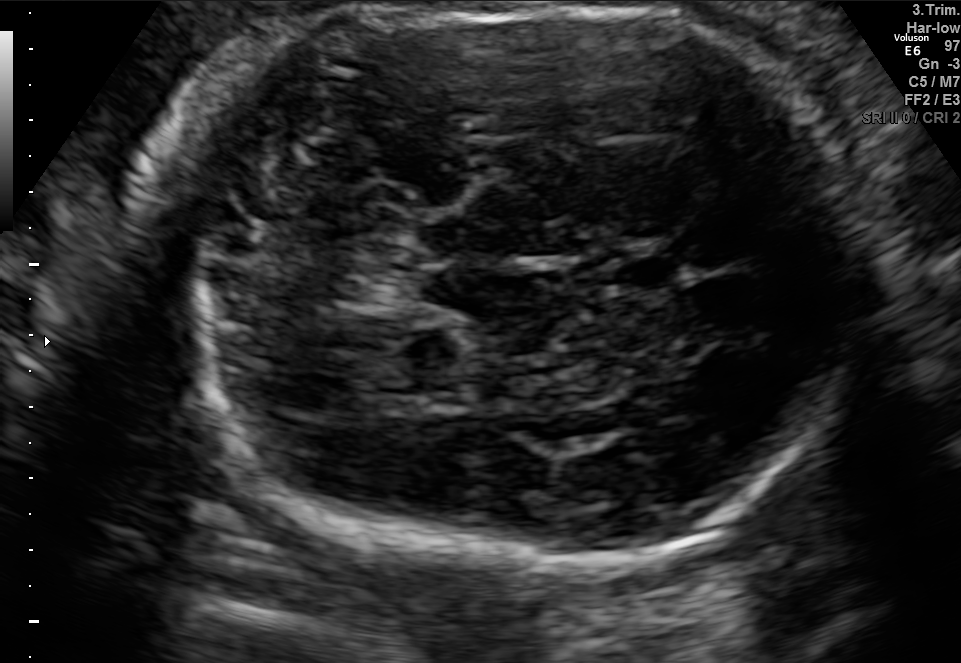
Fetal brain, trans-cerebellum plane. Locate the cavum septum pellucidum.

CSP: [601,242,693,305]